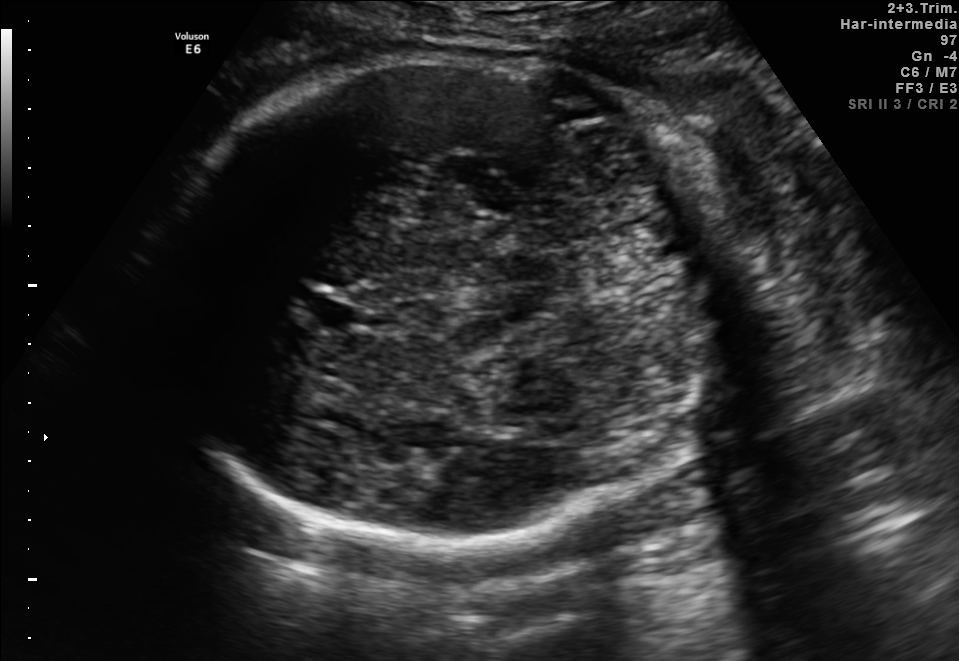
Fetal brain, trans-thalamic plane. Locate the fetal head.

Head: [150,59,715,538]